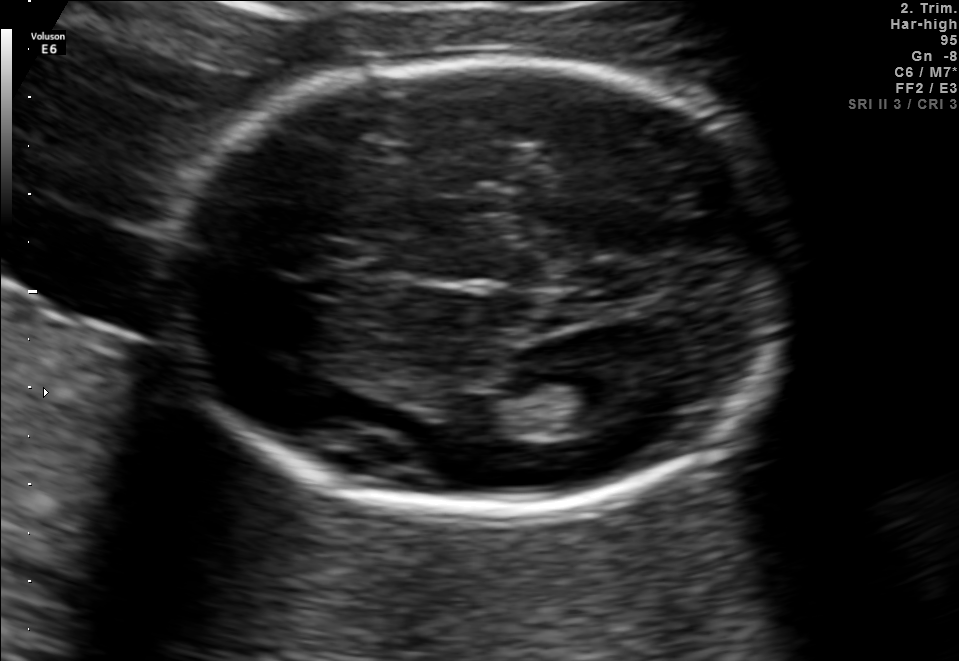
In this fetal brain, trans-thalamic plane, give the bounding box of the fetal head.

[161,58,792,513]